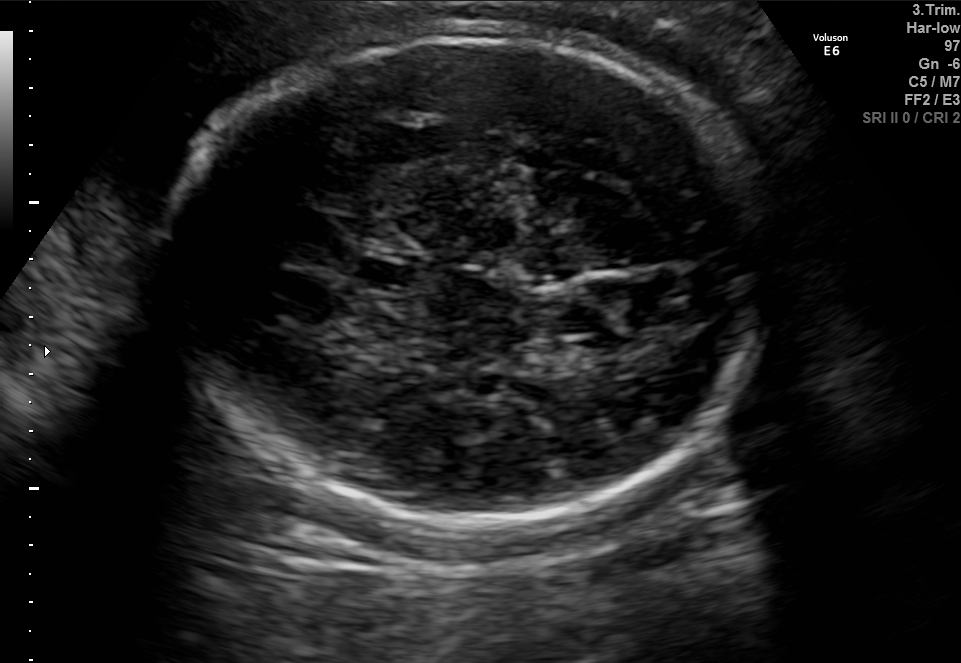
Fetal brain, trans-thalamic plane. Where is the fetal head?

Head bounding box: [165,32,780,533]